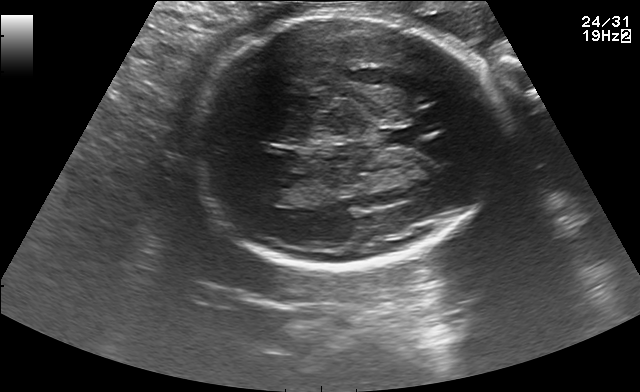
Fetal brain, trans-thalamic plane. Locate the cavum septum pellucidum.

CSP: [380,124,417,148]